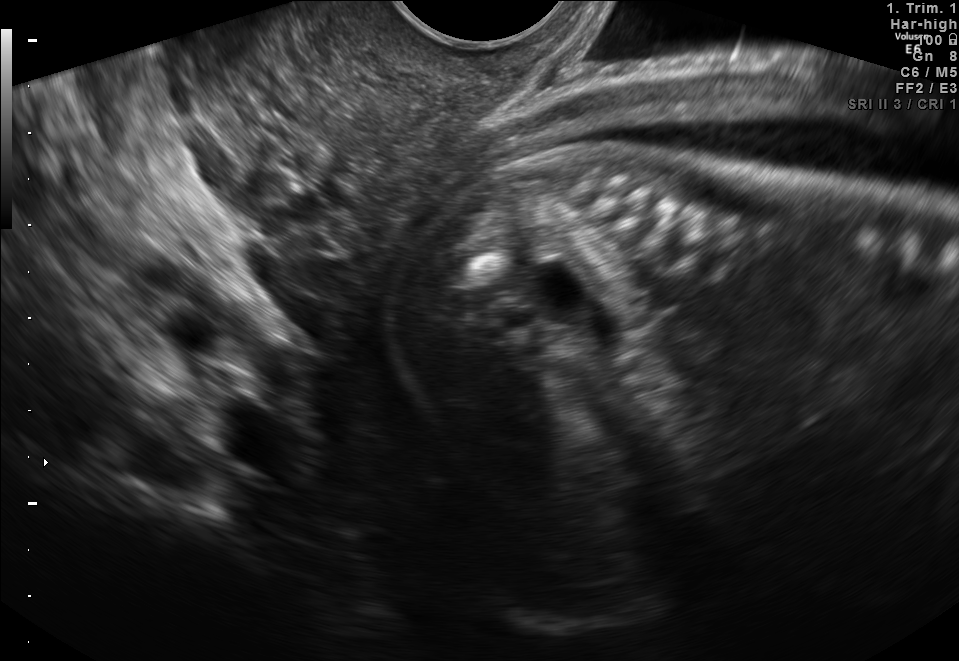
Identify the standard plane in this ultrasound image: fetal abdomen, fetal brain, fetal femur, fetal thorax, maternal cervix, or other. If it's fetal brain and one of the three standard brain planes (trans-thalamic, trans-cerebellum, trans-ventricular), name which.

Maternal cervix